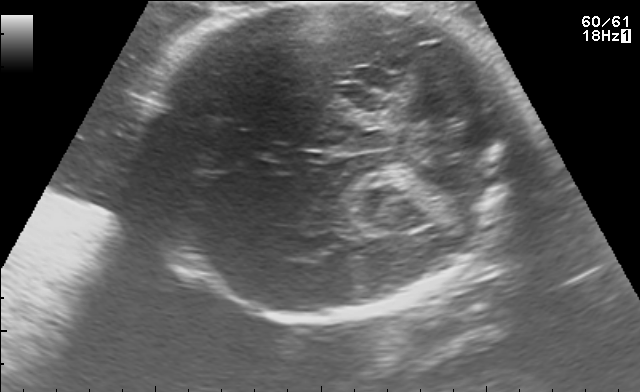
Fetal brain, trans-thalamic plane. Give [x1,y1,x2,y2] bounding boxes for each visible structure among: fetal head, CSP, LV.

Head: [115,3,527,321]